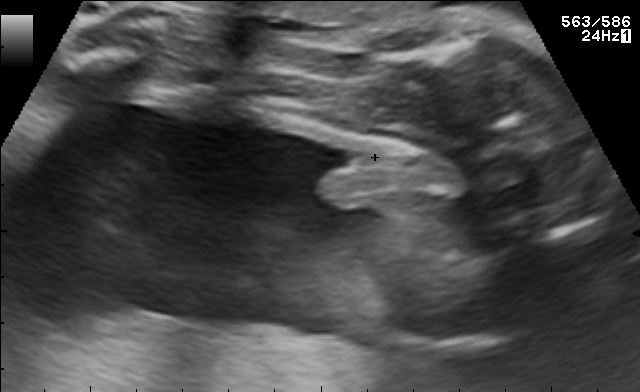
Which standard ultrasound plane is shown: fetal abdomen, fetal brain, fetal femur, fetal thorax, maternal cervix, or other? If it's fetal brain and one of the three standard brain planes (trans-thalamic, trans-cerebellum, trans-ventricular), name which.

Other